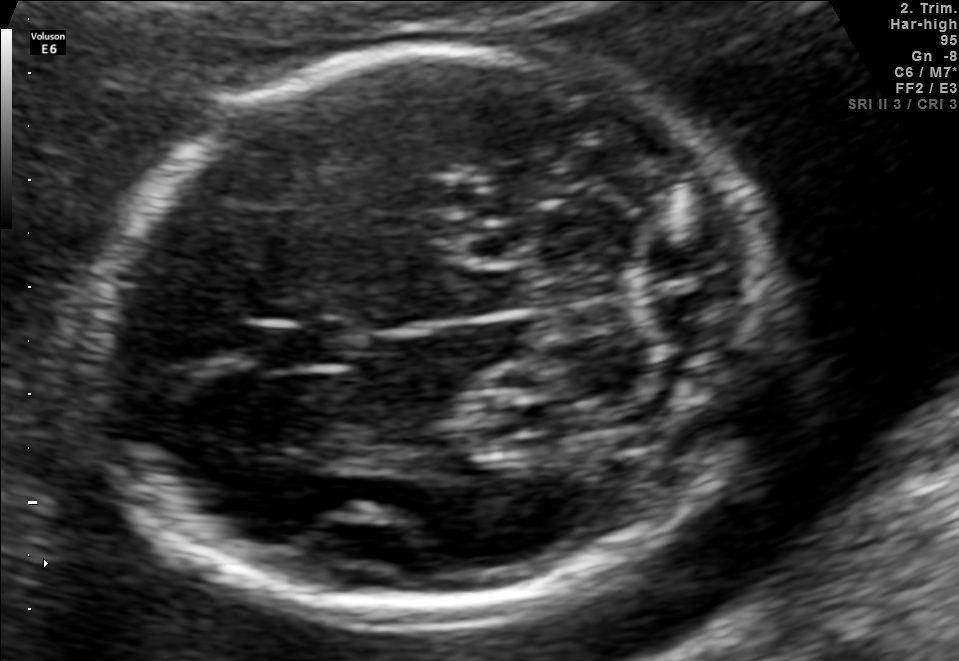
Fetal brain, trans-cerebellum plane. Where is the fetal head?

Head bounding box: [94,45,765,618]